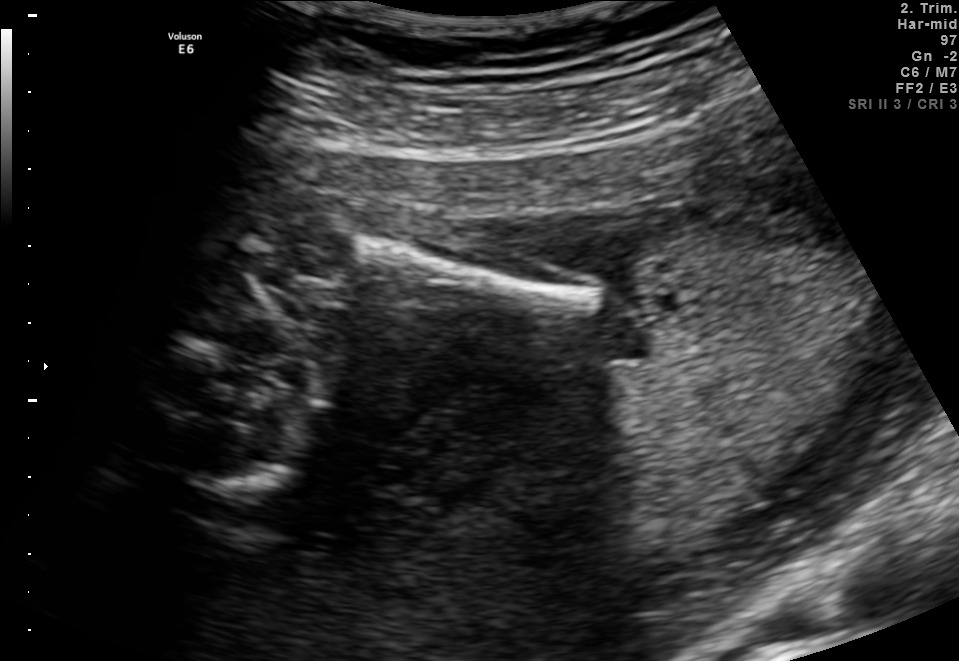
This is a 2D ultrasound frame. Does it show fetal abdomen, fetal brain, fetal femur, fetal thorax, maternal cervix, or other? If it's fetal brain and one of the three standard brain planes (trans-thalamic, trans-cerebellum, trans-ventricular), name which.

Other